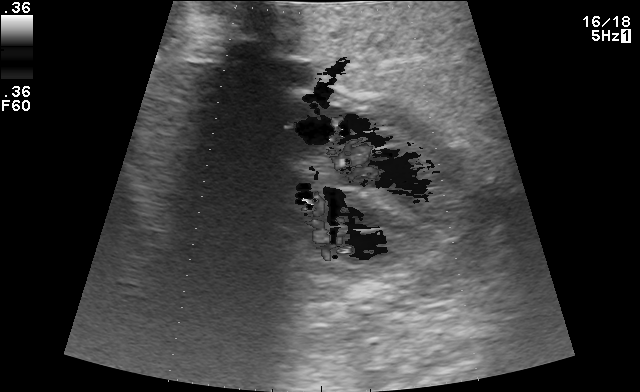
Identify the standard plane in this ultrasound image: fetal abdomen, fetal brain, fetal femur, fetal thorax, maternal cervix, or other. If it's fetal brain and one of the three standard brain planes (trans-thalamic, trans-cerebellum, trans-ventricular), name which.

Other